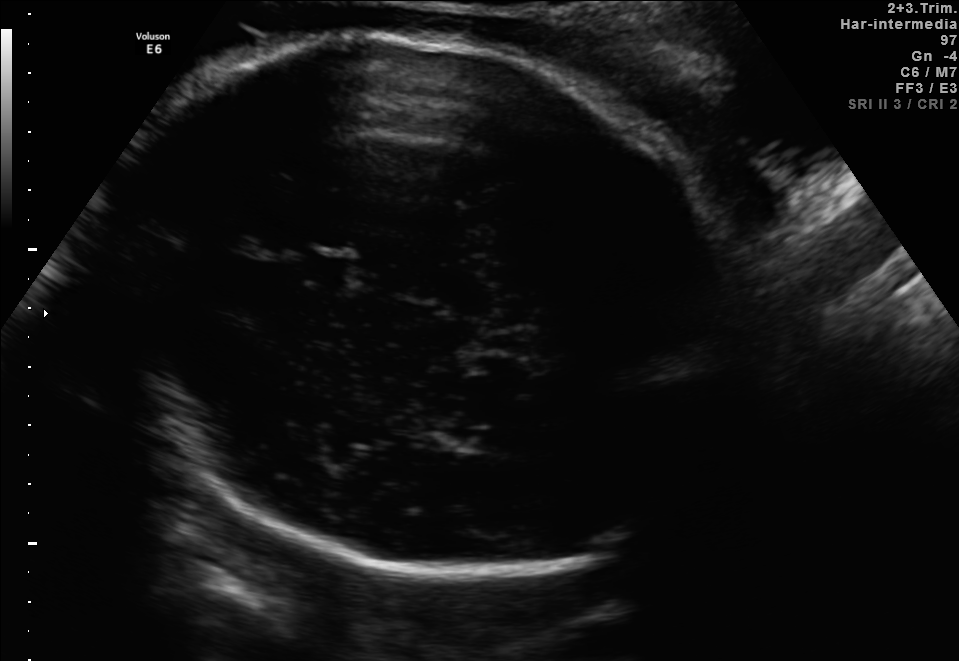
In this fetal brain, trans-thalamic plane, give the bounding box of the cavum septum pellucidum.

[307,254,347,286]